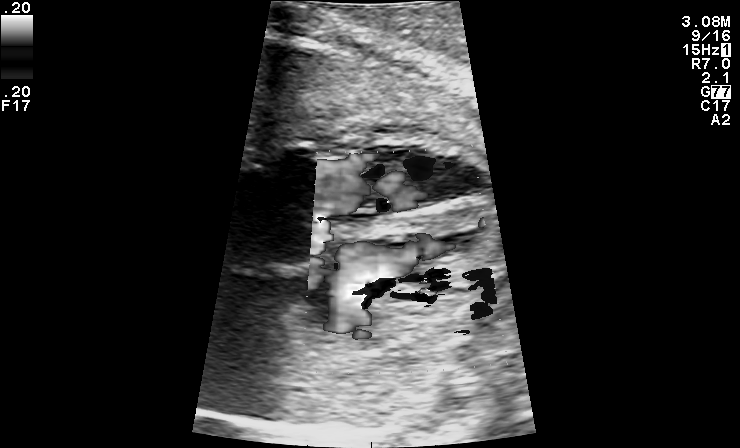
Classify this ultrasound image as one of these — fetal abdomen, fetal brain, fetal femur, fetal thorax, maternal cervix, or other. If it's fetal brain and one of the three standard brain planes (trans-thalamic, trans-cerebellum, trans-ventricular), name which.

Other